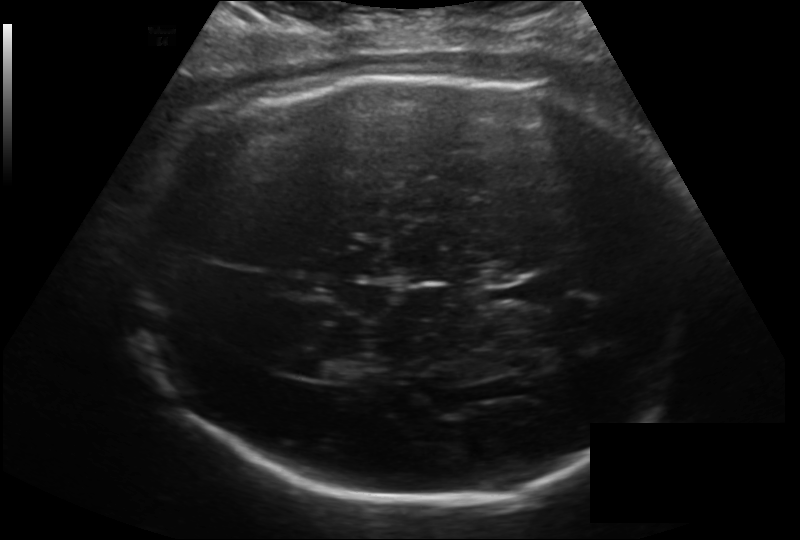
Estimate the fetal head circumference from this 2D ultrasound. Image width: 154.4 mm.

Head circumference: 315.0 mm.